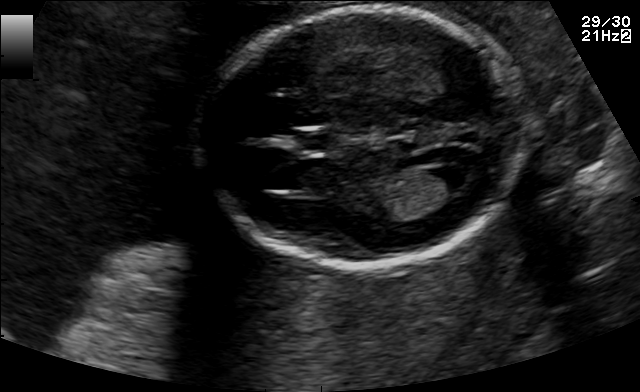
Fetal brain, trans-ventricular plane. Locate the lateral ventricle.

Lateral ventricle: [430,158,484,197]